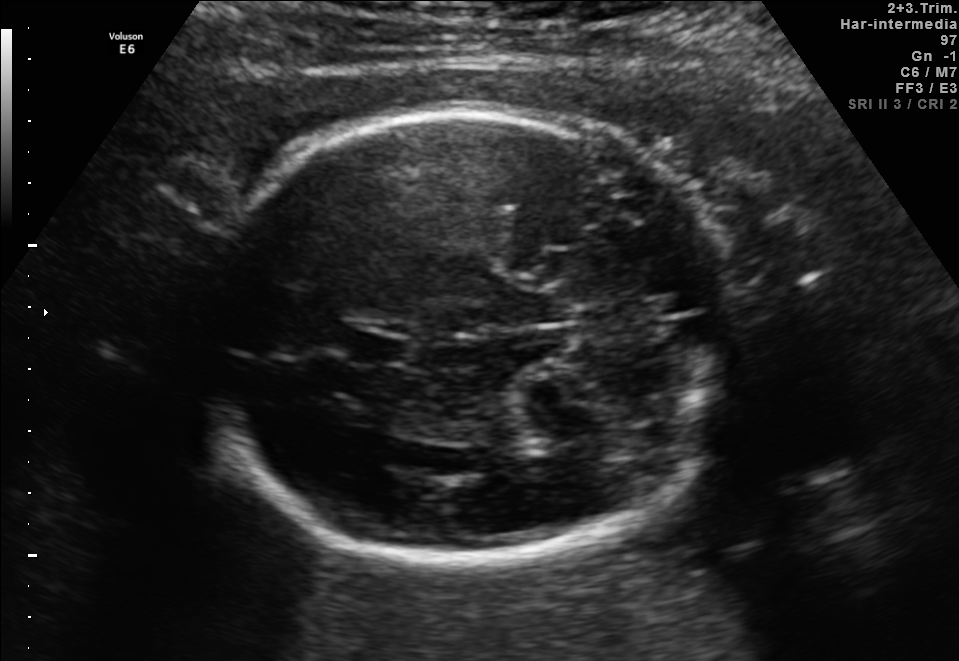
Fetal brain, trans-cerebellum plane. Where is the cavum septum pellucidum?

CSP bounding box: [348,329,410,369]